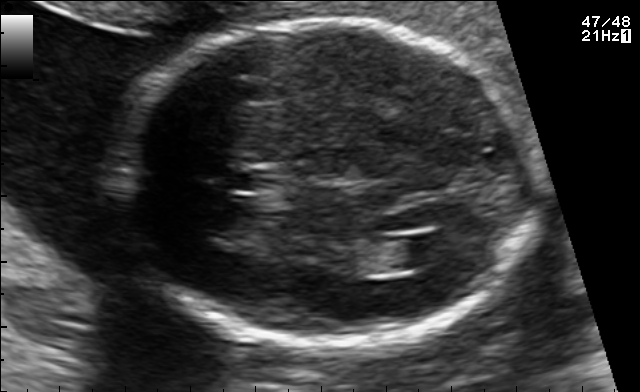
In this fetal brain, trans-ventricular plane, give the bounding box of the lateral ventricle.

[392,230,453,269]